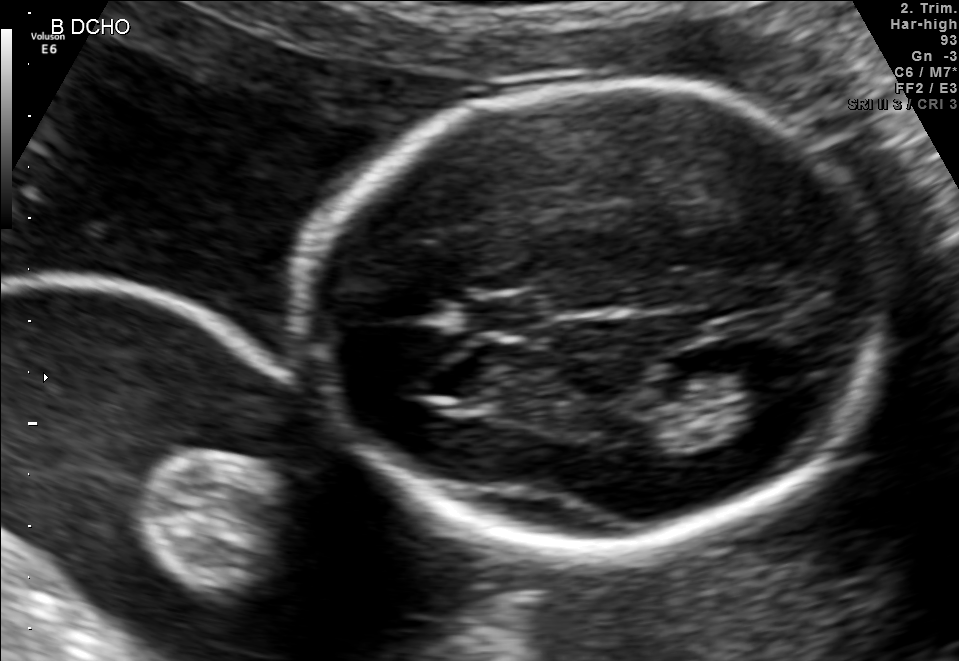
Classify this ultrasound image as one of these — fetal abdomen, fetal brain, fetal femur, fetal thorax, maternal cervix, or other. If it's fetal brain and one of the three standard brain planes (trans-thalamic, trans-cerebellum, trans-ventricular), name which.

Fetal brain (trans-thalamic plane)